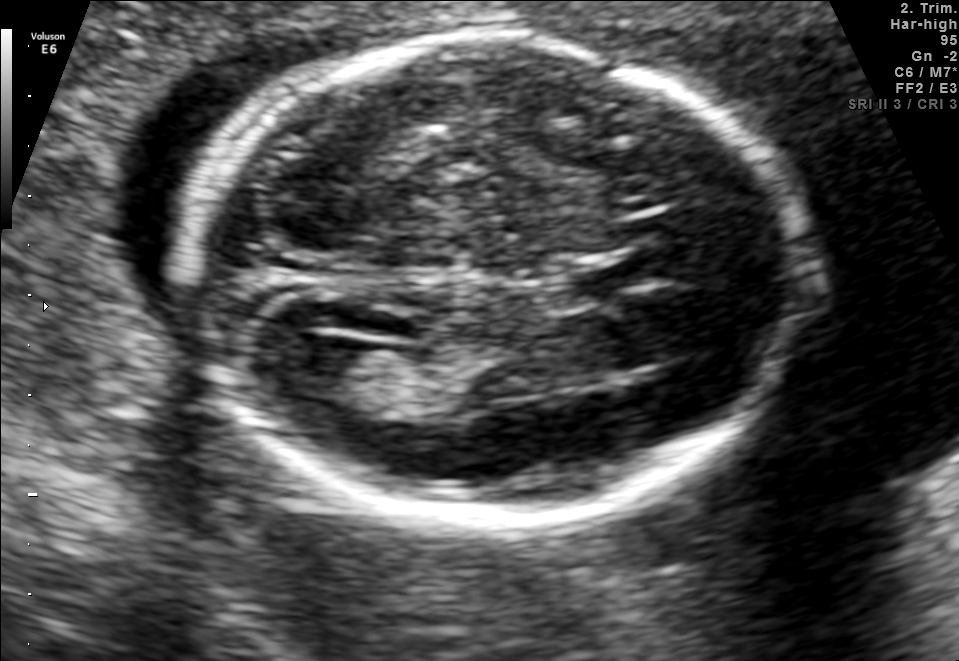
Fetal brain, trans-ventricular plane. Where is the lateral ventricle?

Lateral ventricle bounding box: [264,326,377,409]